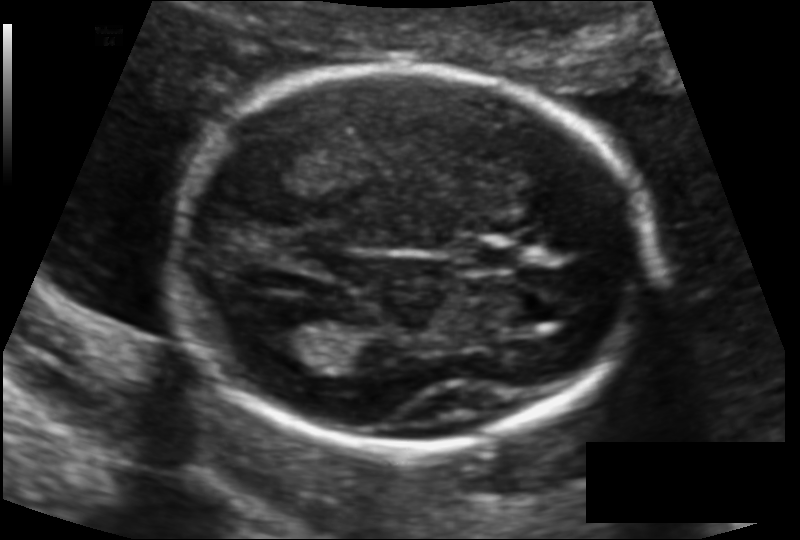
In this fetal head ultrasound, give the bounding box of the fetal head. Image width: 93.3 mm.

[172,68,652,448]